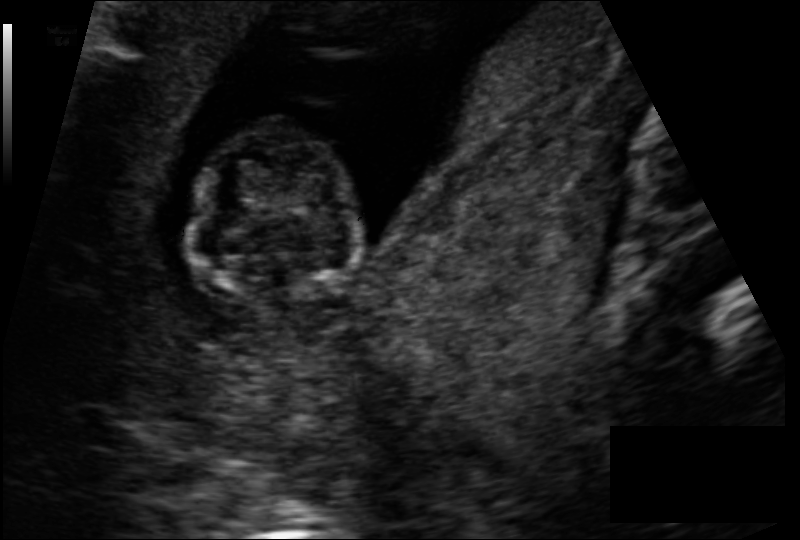
Fetal head ultrasound. Image width: 90.4 mm. Locate the fetal head.

Head: [194,123,360,305]